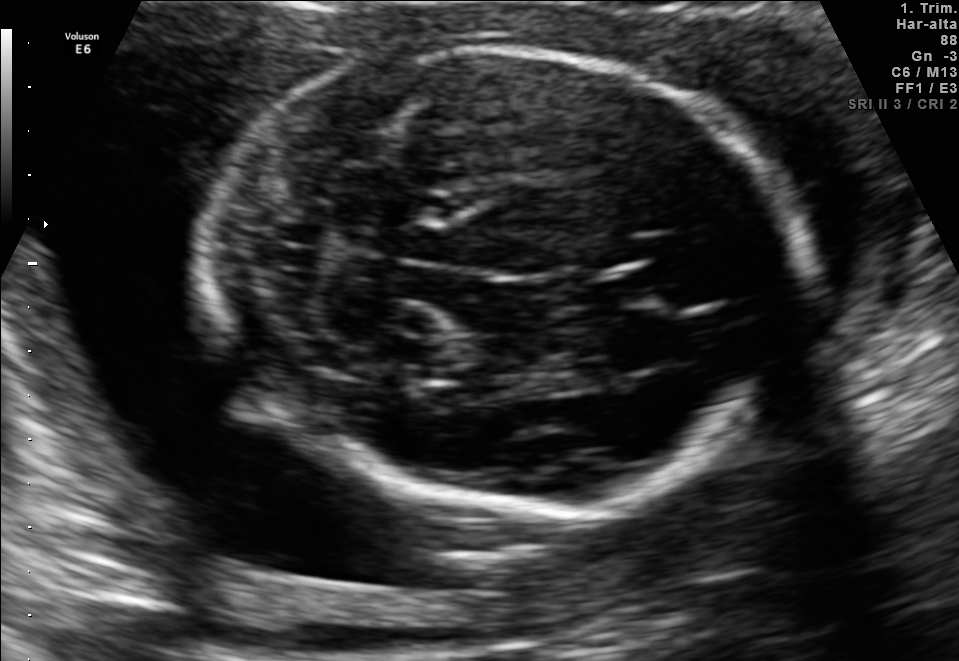
Fetal brain, trans-cerebellum plane. Locate the cavum septum pellucidum.

CSP: [587,262,666,312]